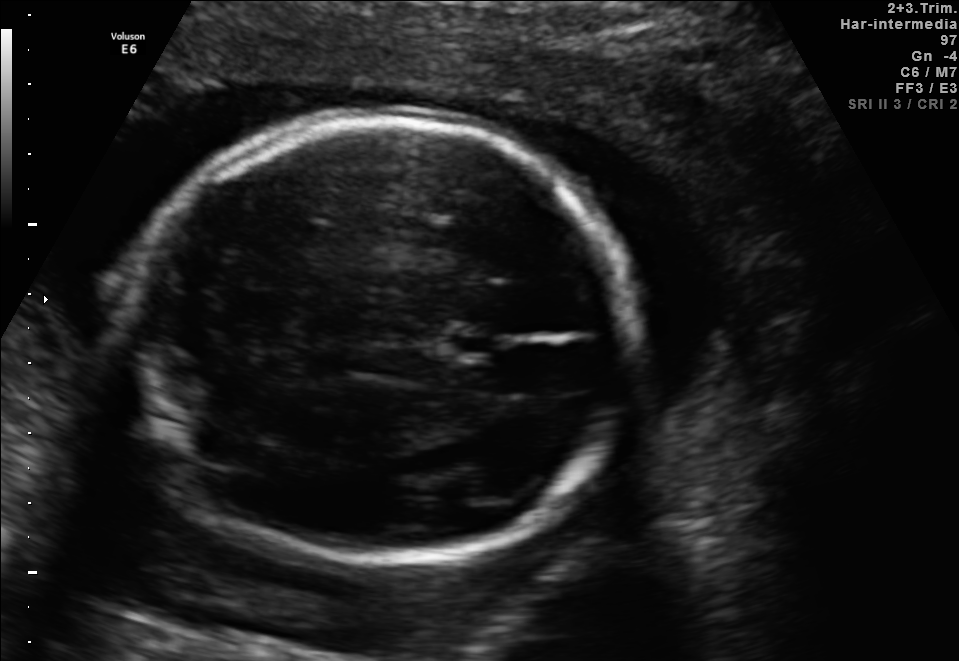
Fetal brain, trans-thalamic plane. Where is the cavum septum pellucidum?

CSP bounding box: [452,335,497,354]